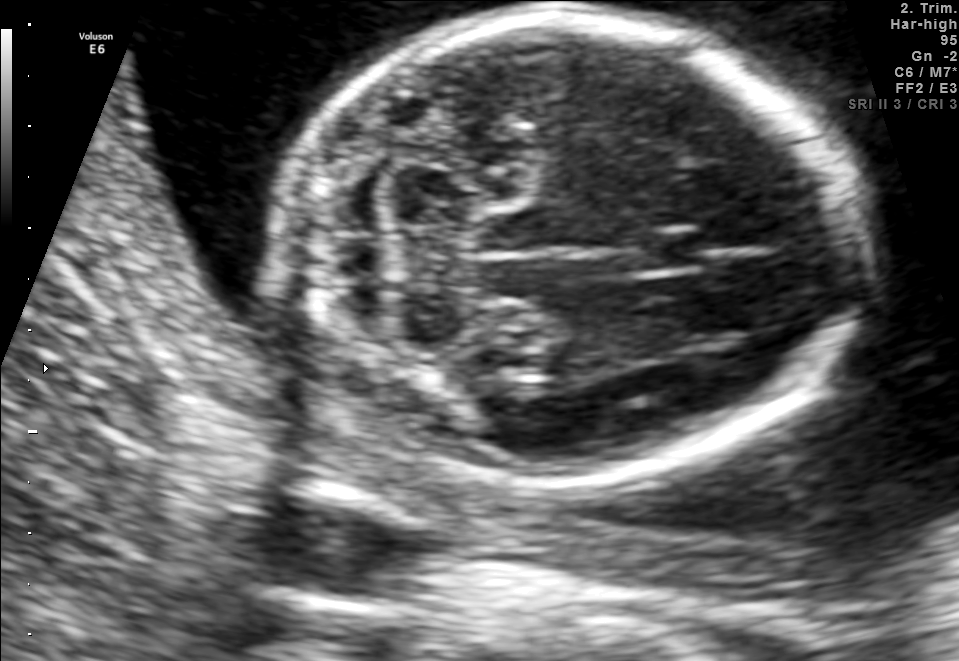
Fetal brain, trans-cerebellum plane. Where is the fetal head?

Head bounding box: [275,16,856,477]